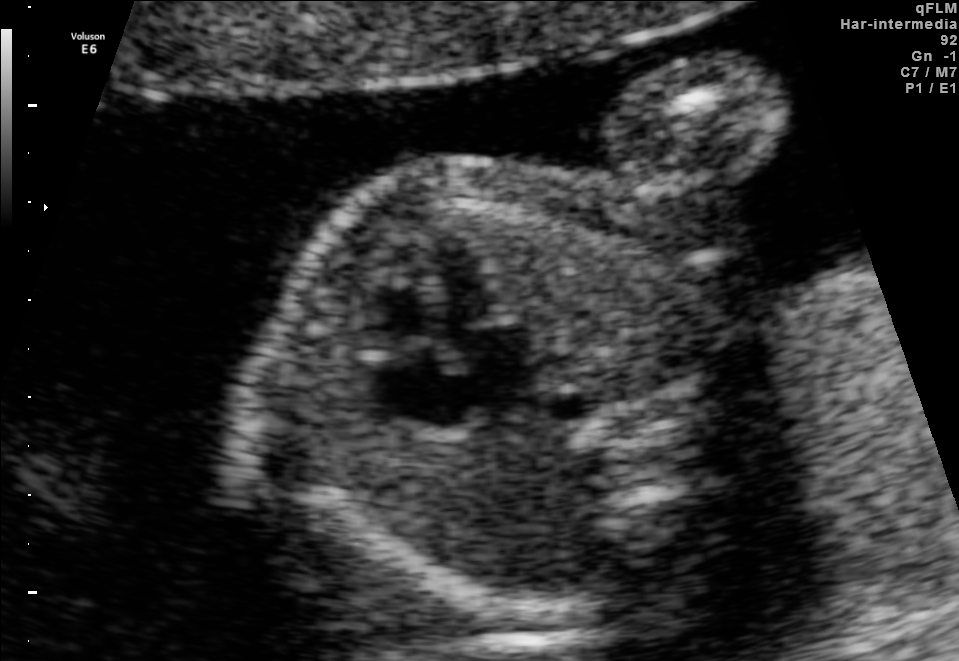
This is a 2D ultrasound frame. Does it show fetal abdomen, fetal brain, fetal femur, fetal thorax, maternal cervix, or other? If it's fetal brain and one of the three standard brain planes (trans-thalamic, trans-cerebellum, trans-ventricular), name which.

Fetal thorax